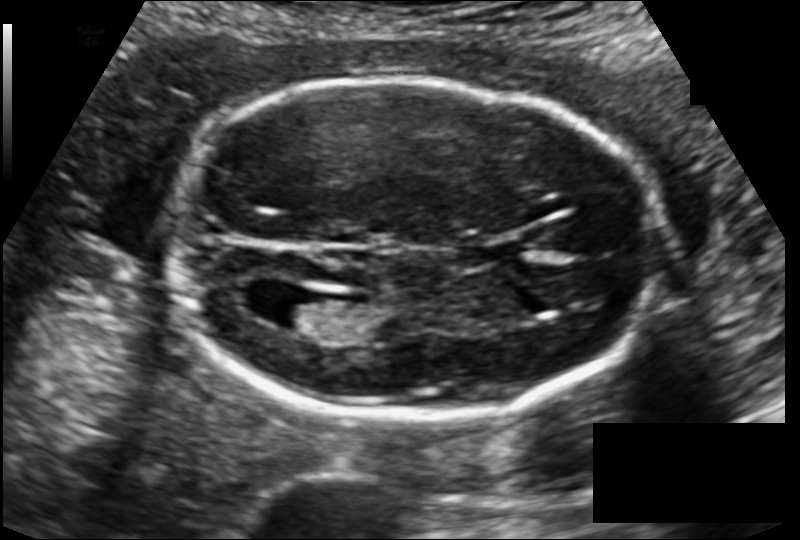
In this fetal head ultrasound, give the bounding box of the lateral ventricle. Image width: 103.4 mm.

[262,285,334,337]